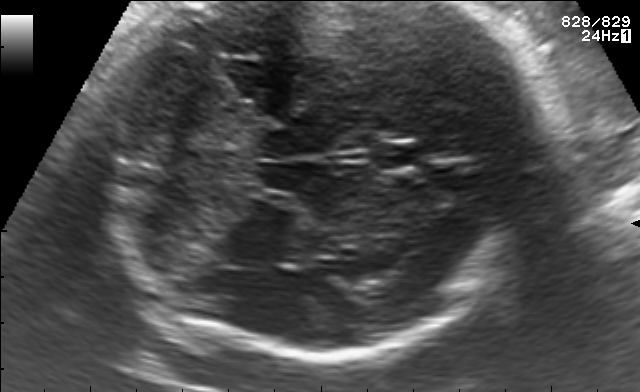
Fetal brain, trans-cerebellum plane. Where is the fetal head?

Head bounding box: [115,2,557,356]